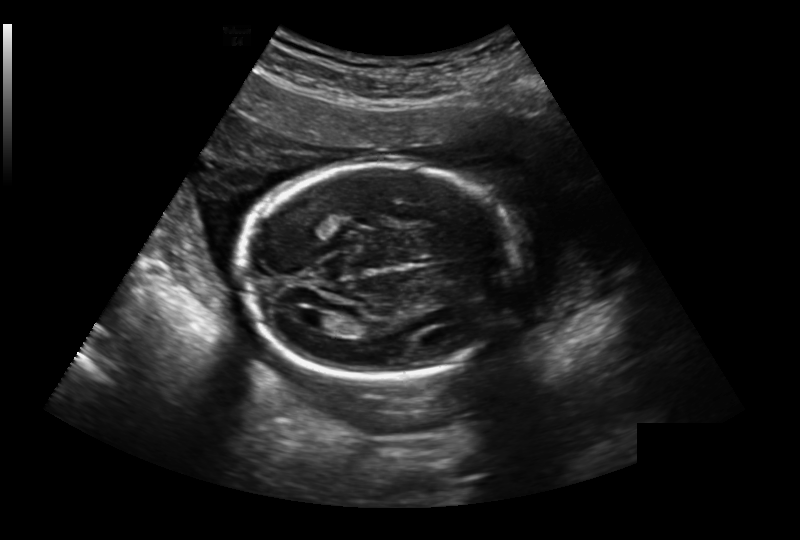
In this fetal head ultrasound, give the bounding box of the lateral ventricle. Image width: 188.5 mm.

[302,309,338,333]